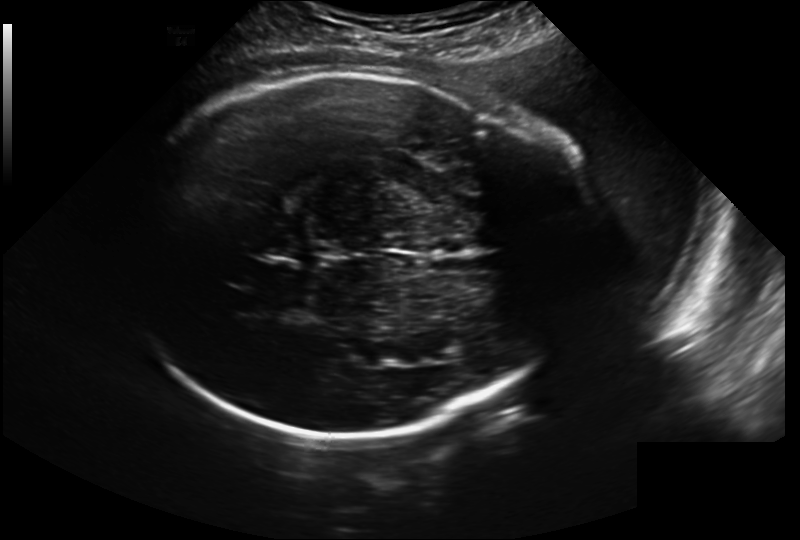
From this fetal ultrasound, estimate the head circumference (image width 192.7 mm).

Head circumference: 328.0 mm.